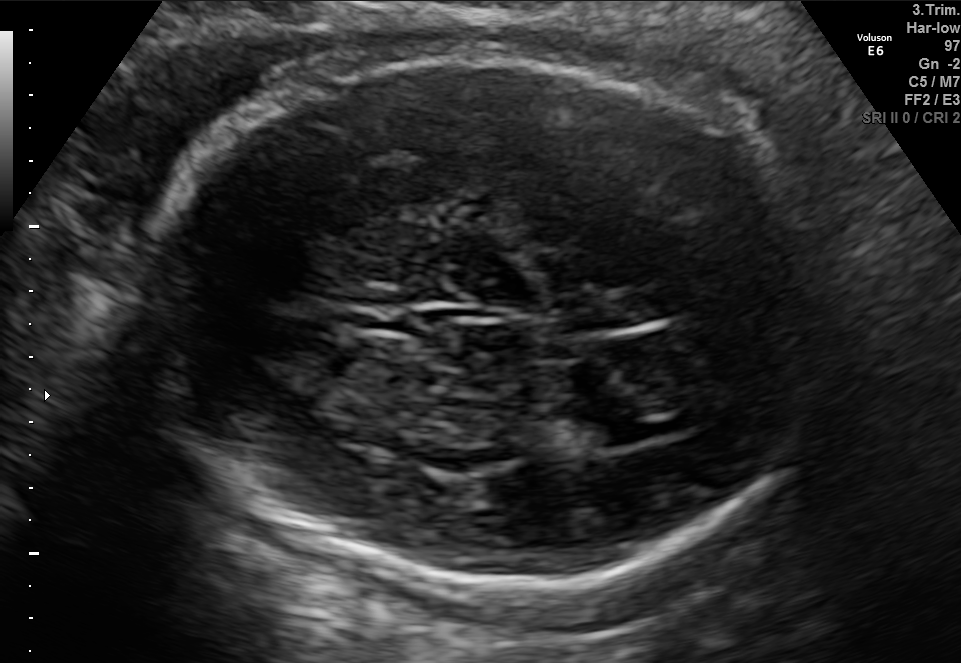
Fetal brain, trans-ventricular plane. Locate the lateral ventricle.

Lateral ventricle: [605,419,657,447]